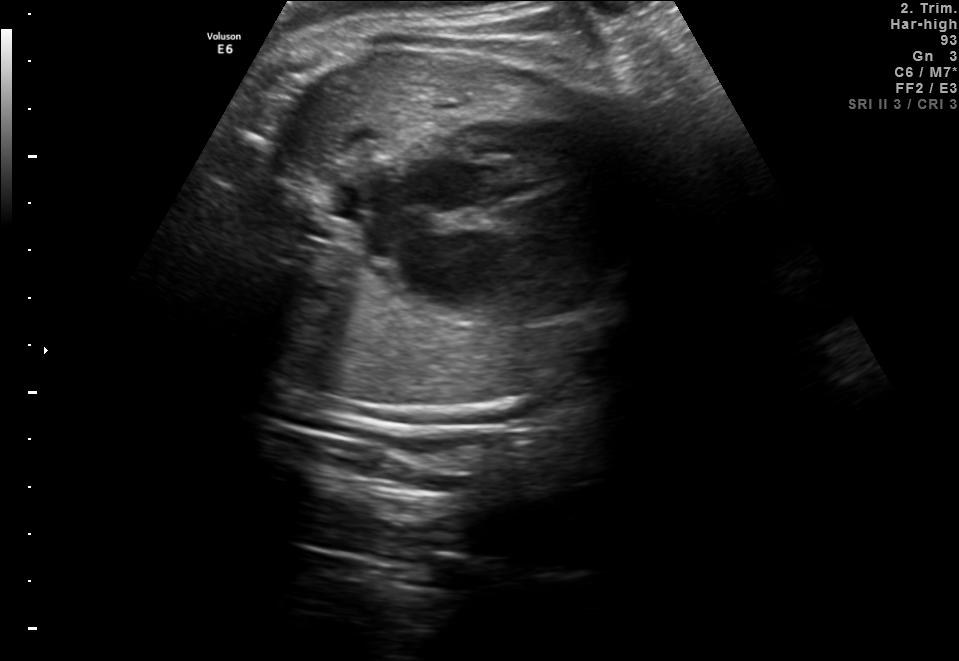
Identify the standard plane in this ultrasound image: fetal abdomen, fetal brain, fetal femur, fetal thorax, maternal cervix, or other. If it's fetal brain and one of the three standard brain planes (trans-thalamic, trans-cerebellum, trans-ventricular), name which.

Fetal thorax